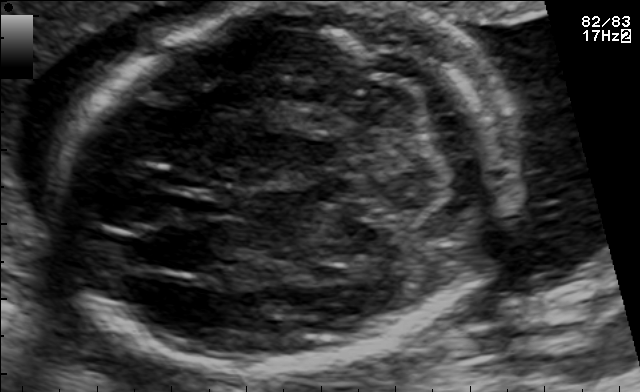
In this fetal brain, trans-cerebellum plane, give the bounding box of the fetal head.

[49,2,523,369]